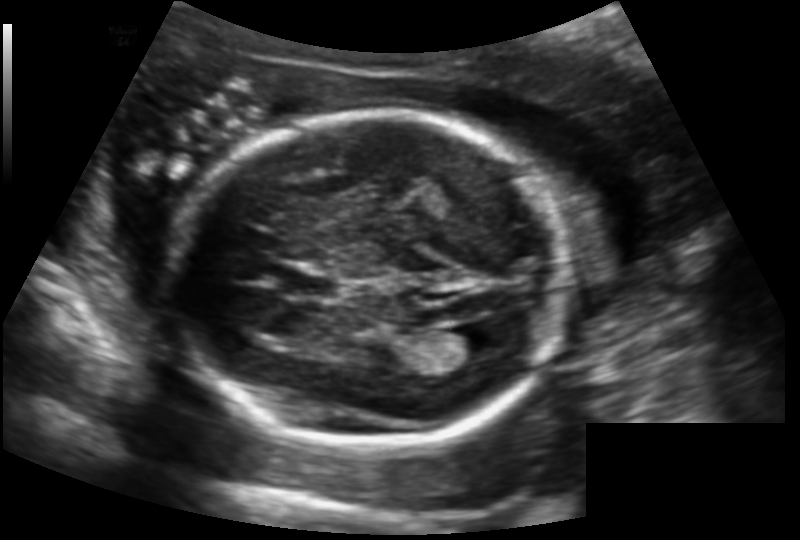
Estimate the fetal head circumference from this 2D ultrasound. Image width: 117.4 mm.

Head circumference: 174.8 mm.